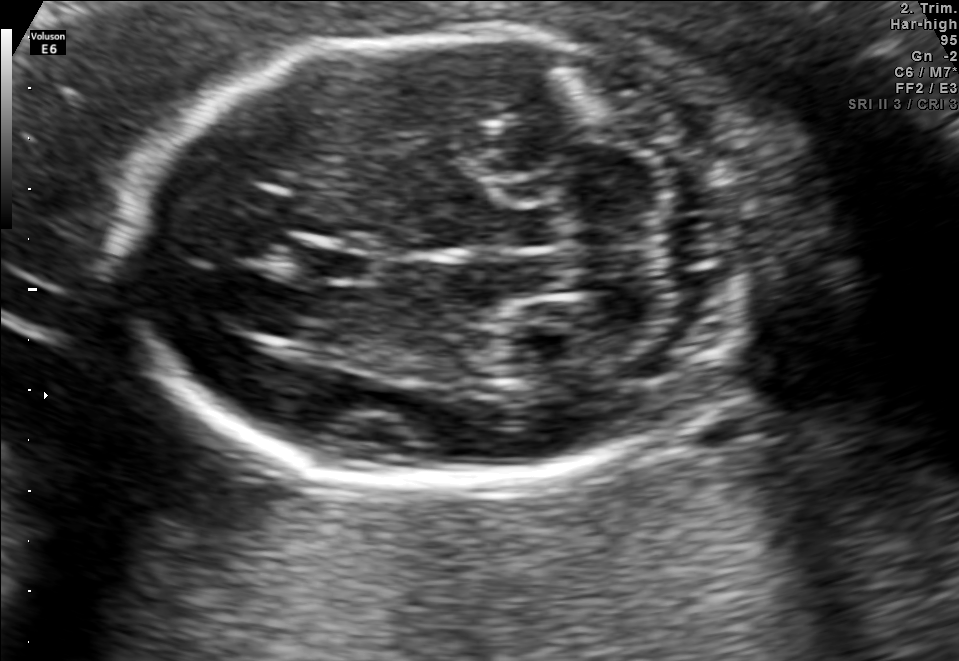
Fetal brain, trans-cerebellum plane. Where is the fetal head?

Head bounding box: [122,35,747,482]